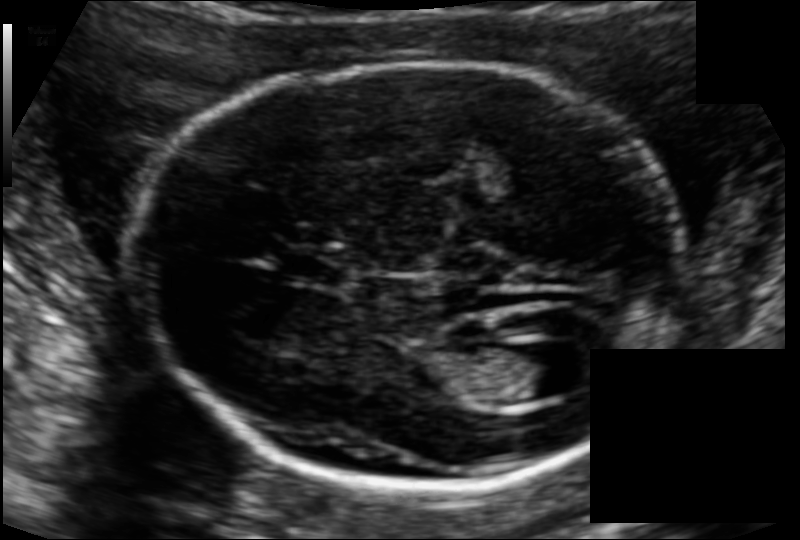
Fetal head ultrasound. Image width: 88.5 mm. Give [x1,y1,x2,y2] bounding boxes for each visible structure among: fetal head, CSP, LV.

Head: [123,65,692,484]
CSP: [277,248,345,285]
Lateral ventricle: [497,338,581,404]